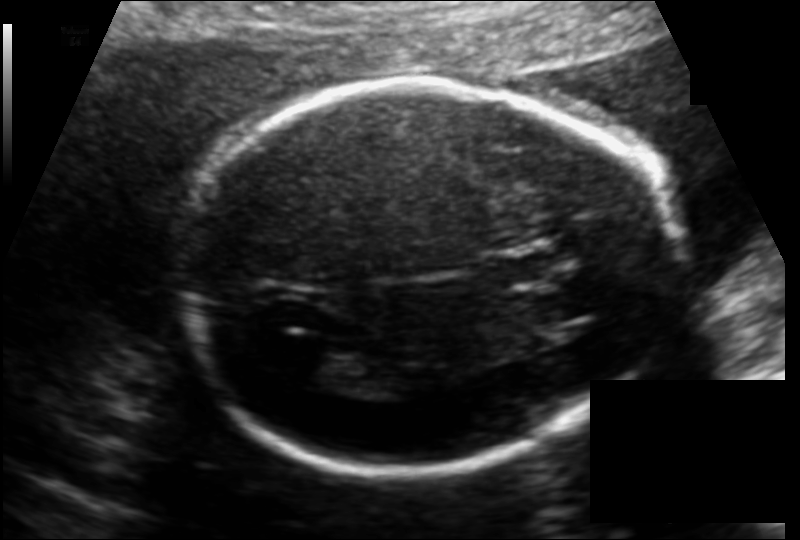
Fetal head ultrasound. Image width: 104.3 mm. Where is the lateral ventricle?

Lateral ventricle bounding box: [288,339,367,392]